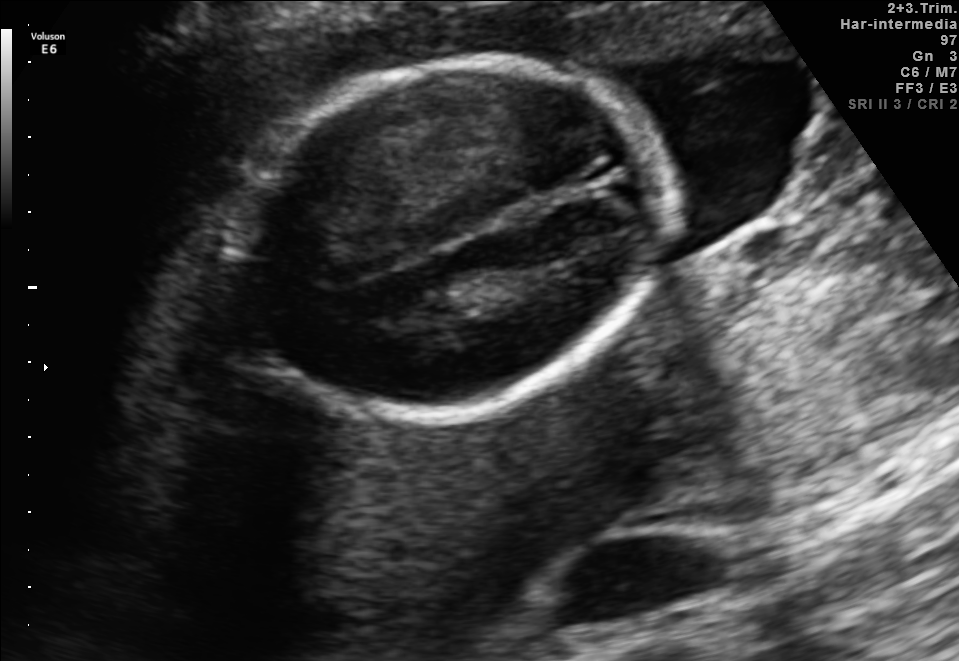
Fetal brain, trans-thalamic plane. Give [x1,y1,x2,y2] bounding boxes for each visible structure among: fetal head, CSP, LV.

Head: [231,61,668,414]